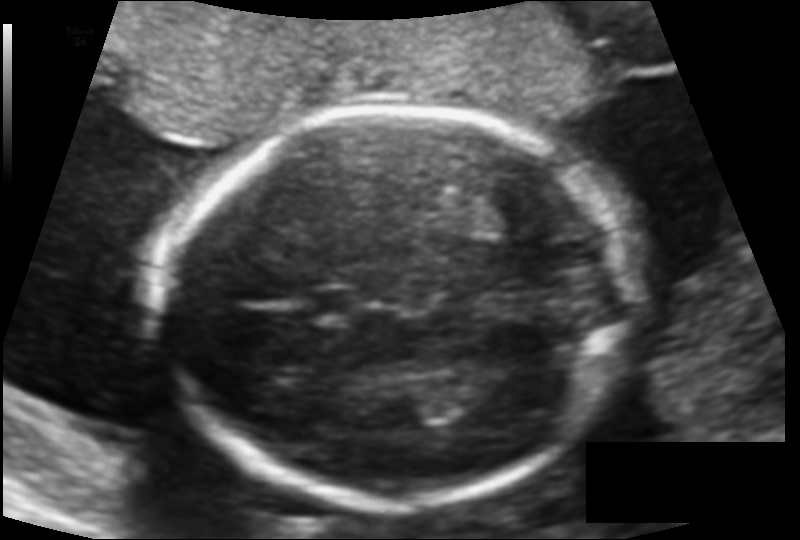
Fetal head ultrasound. Image width: 97.0 mm. Locate the fetal head and, if visible, the cavum septum pellucidum (CSP) and lateral ventricle (LV). Give bounding boxes as [x1,y1,x2,y2].

Head: [162,106,631,507]
CSP: [307,285,363,324]